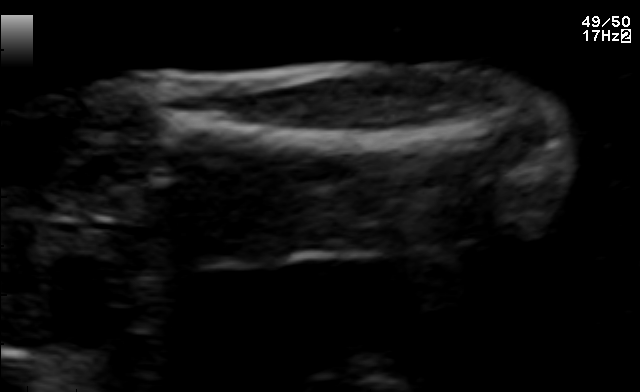
Classify this ultrasound image as one of these — fetal abdomen, fetal brain, fetal femur, fetal thorax, maternal cervix, or other. If it's fetal brain and one of the three standard brain planes (trans-thalamic, trans-cerebellum, trans-ventricular), name which.

Fetal femur